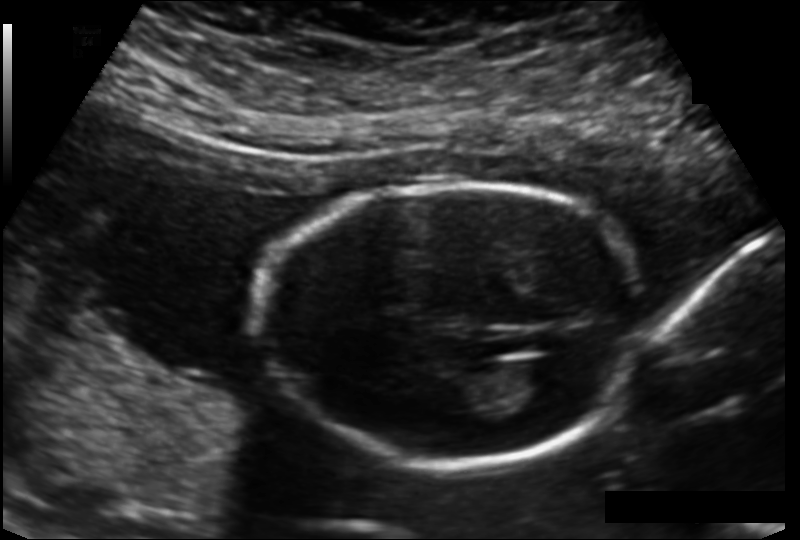
Estimate the fetal head circumference from this 2D ultrasound. Image width: 107.7 mm.

Head circumference: 147.9 mm.